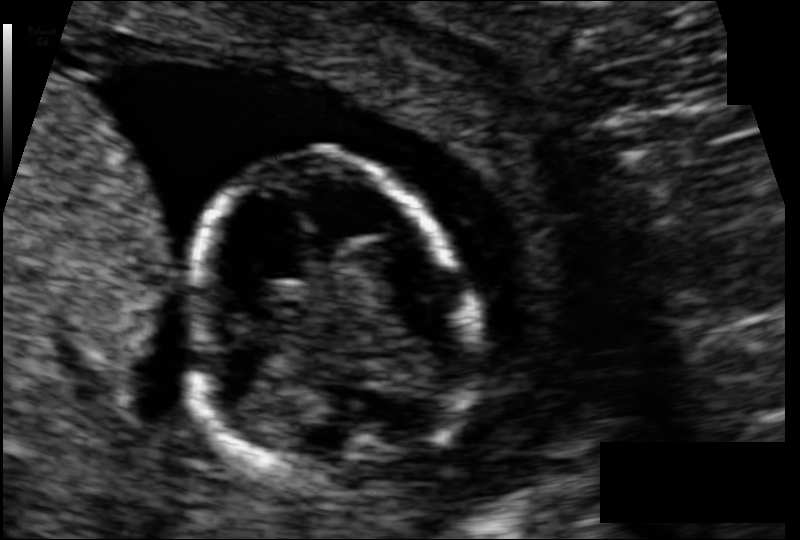
Fetal head ultrasound. Image width: 60.7 mm. Give [x1,y1,x2,y2] bounding boxes for each visible structure among: fetal head, CSP, LV.

Head: [192,154,466,487]